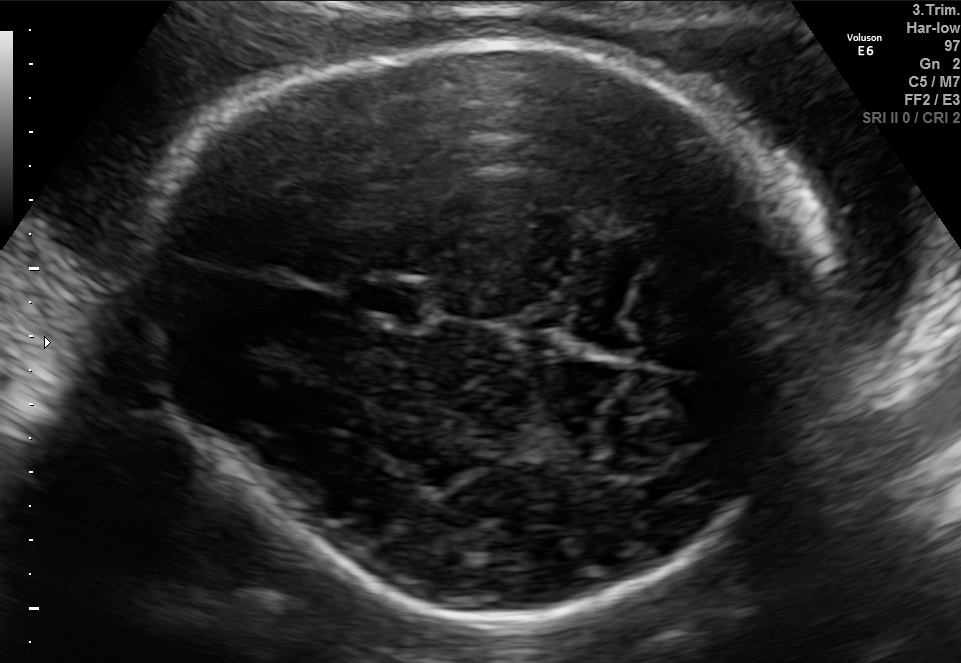
Fetal brain, trans-thalamic plane. Where is the fetal head?

Head bounding box: [134,33,827,628]